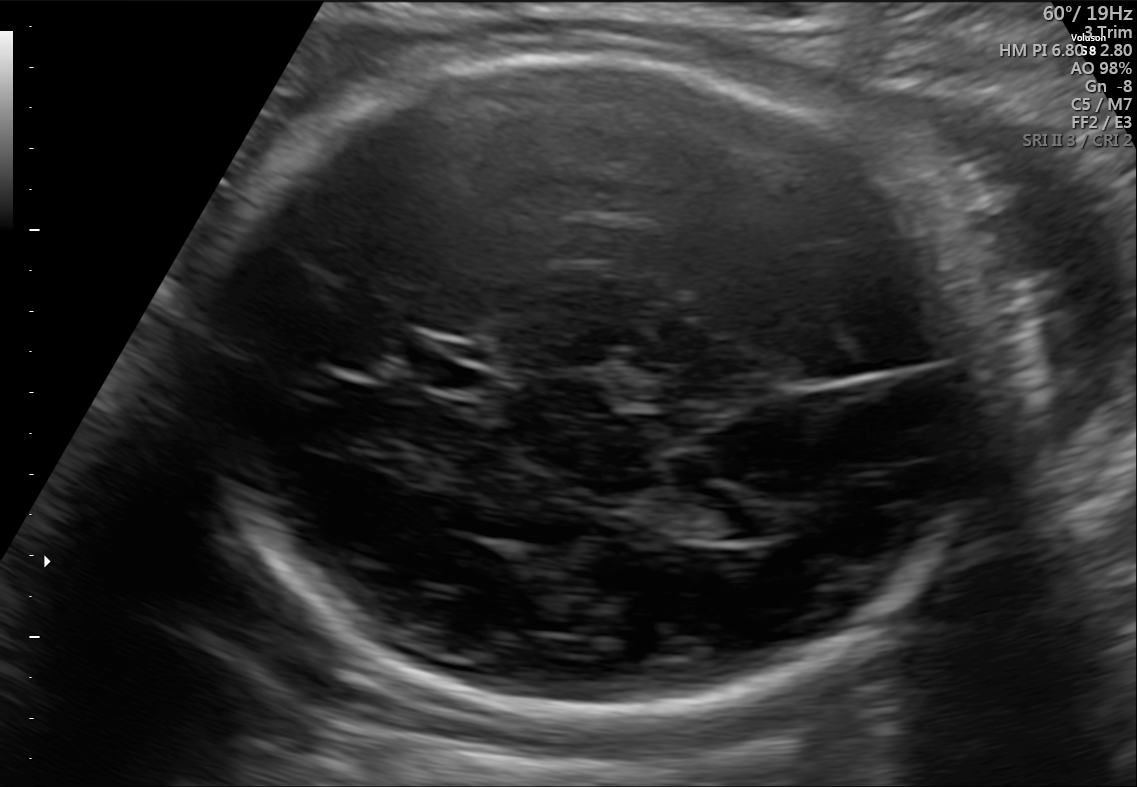
Fetal brain, trans-ventricular plane. Locate the cavum septum pellucidum.

CSP: [393,328,498,402]